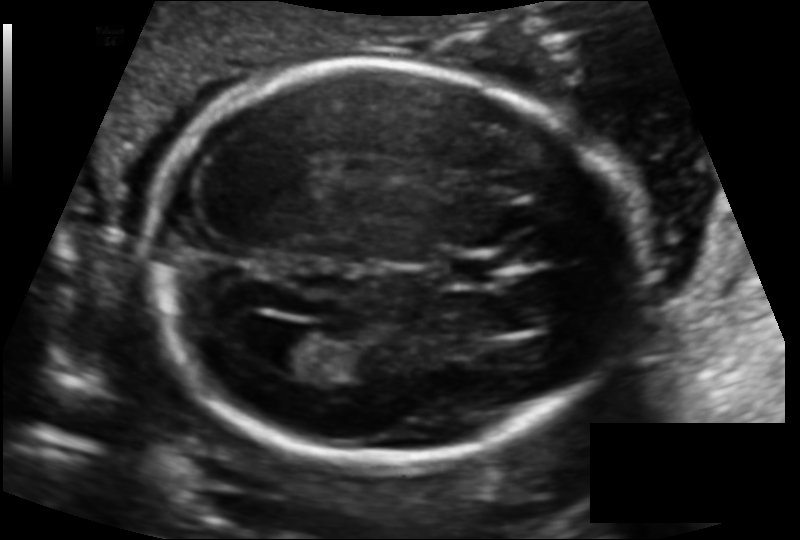
From this fetal ultrasound, estimate the head circumference (image width 100.1 mm).

Head circumference: 181.6 mm.